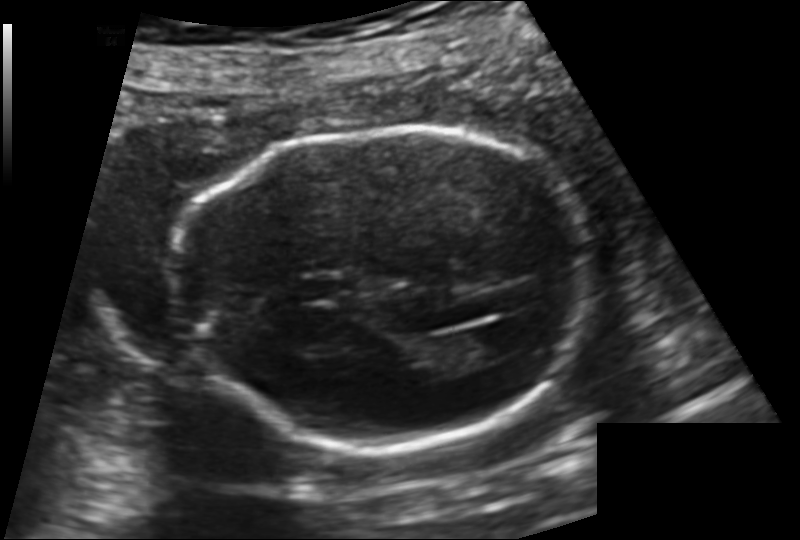
Fetal head ultrasound. Image width: 115.3 mm. Locate the cavum septum pellucidum.

CSP: [295,277,341,301]